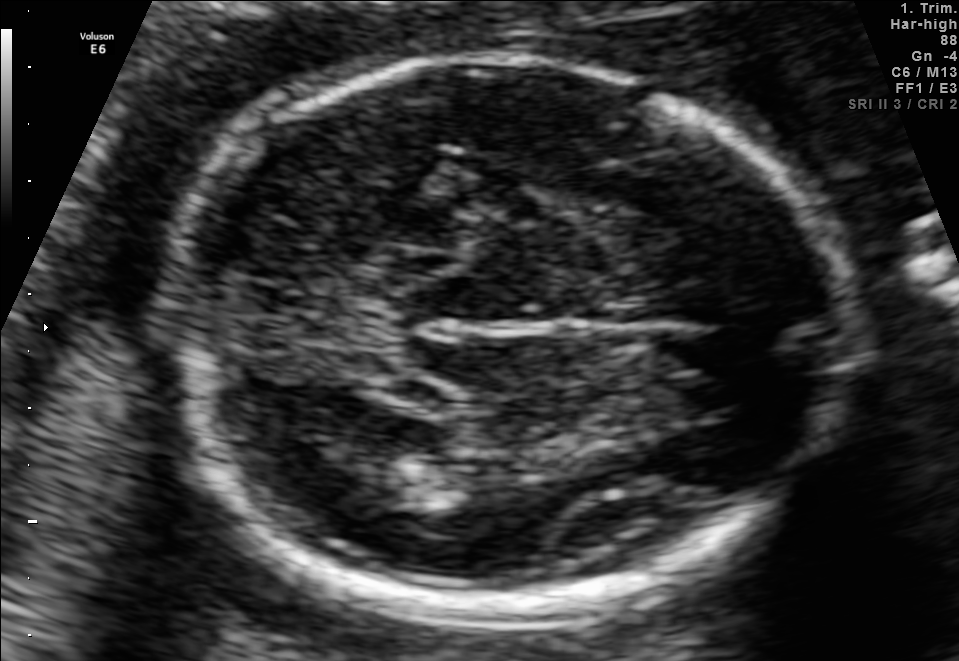
Fetal brain, trans-thalamic plane. Locate the fetal head.

Head: [164,58,853,613]